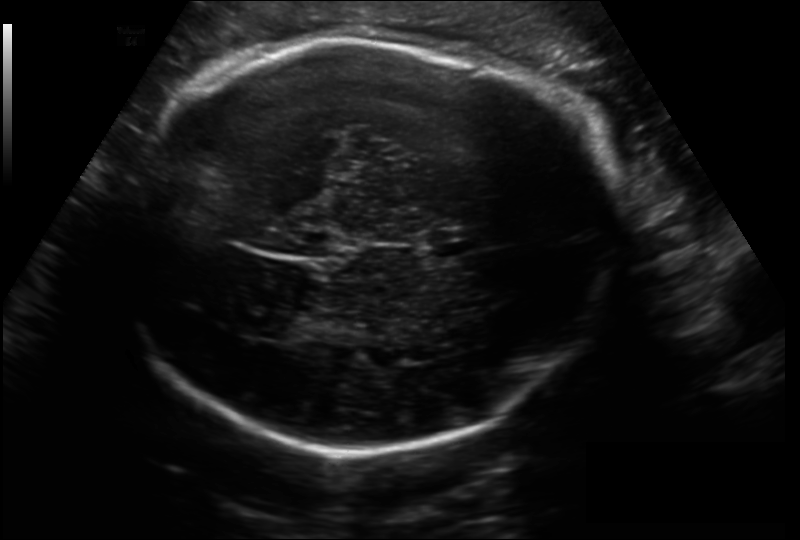
Estimate the fetal head circumference from this 2D ultrasound. Image width: 164.9 mm.

Head circumference: 300.0 mm.